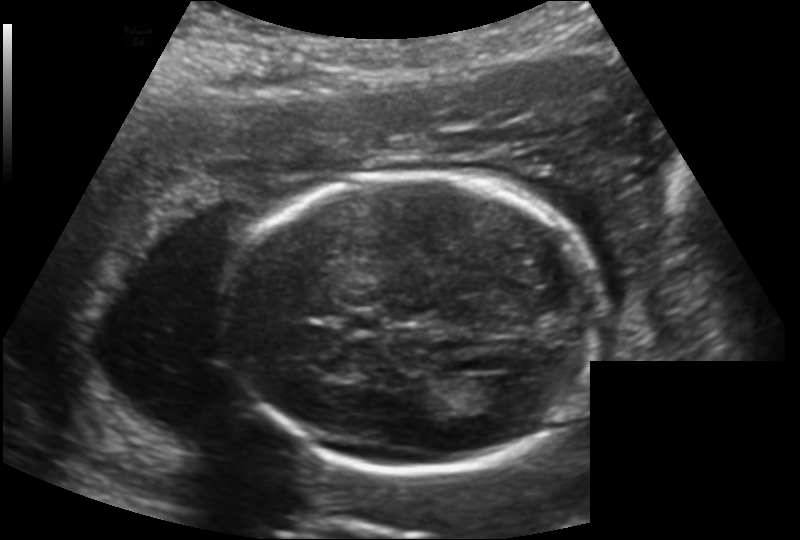
Estimate the fetal head circumference from this 2D ultrasound. Image width: 135.0 mm.

Head circumference: 184.8 mm.